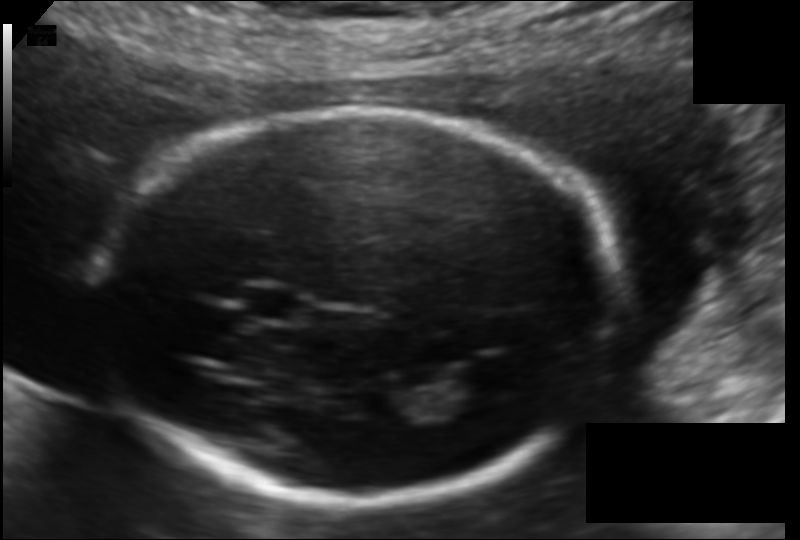
Fetal head ultrasound. Image width: 96.1 mm. Locate the fetal head.

Head: [99,113,619,501]